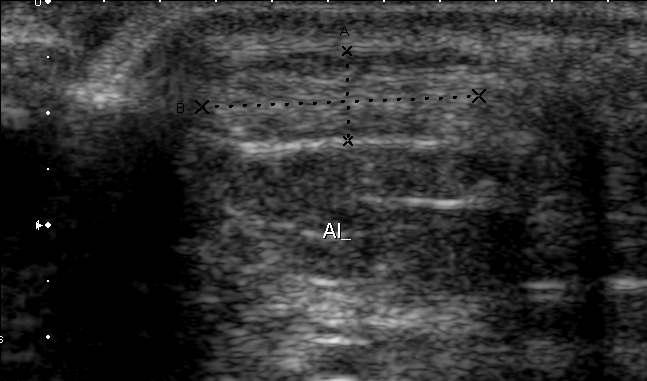
Classify this ultrasound image as one of these — fetal abdomen, fetal brain, fetal femur, fetal thorax, maternal cervix, or other. If it's fetal brain and one of the three standard brain planes (trans-thalamic, trans-cerebellum, trans-ventricular), name which.

Other